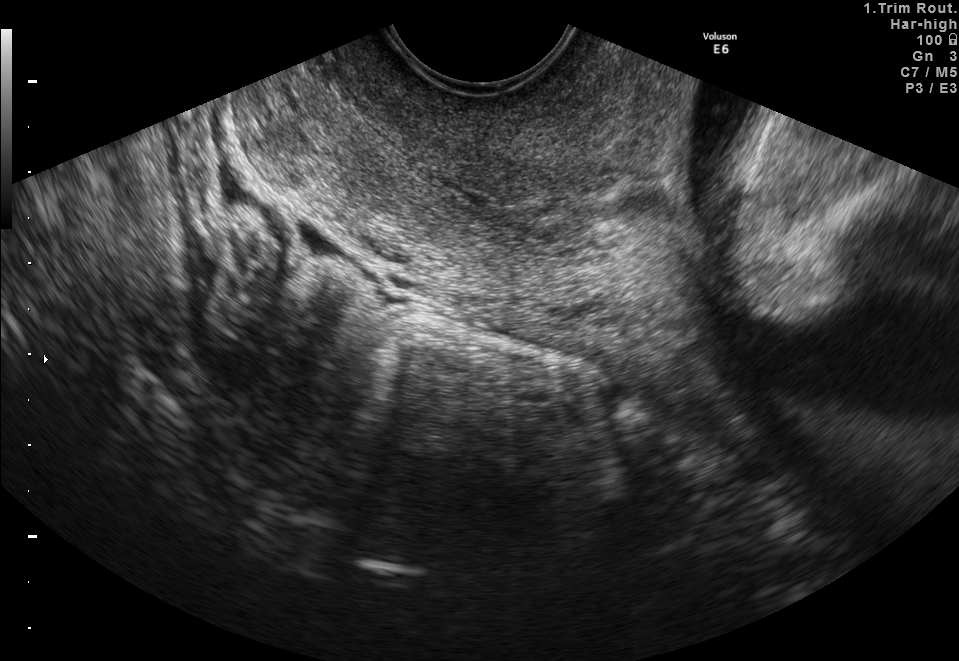
This is a 2D ultrasound frame. Does it show fetal abdomen, fetal brain, fetal femur, fetal thorax, maternal cervix, or other? If it's fetal brain and one of the three standard brain planes (trans-thalamic, trans-cerebellum, trans-ventricular), name which.

Maternal cervix